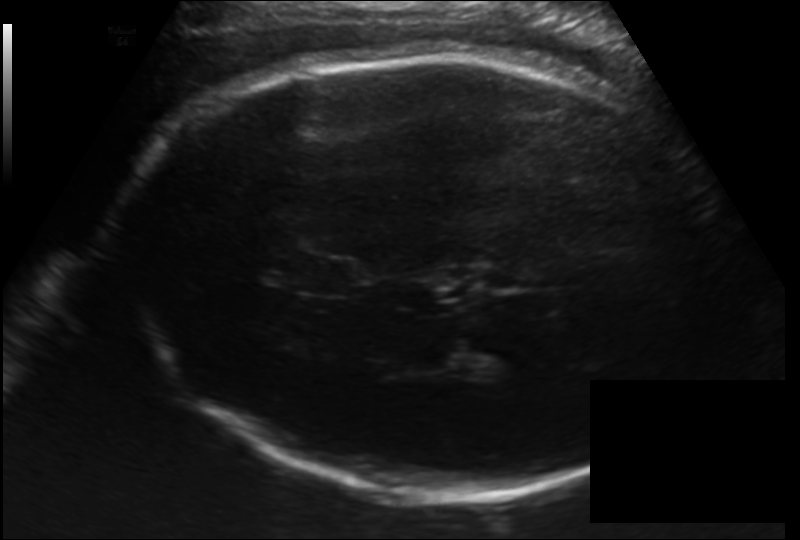
Fetal head ultrasound. Image width: 153.4 mm. Locate the cavum septum pellucidum.

CSP: [286,251,362,299]